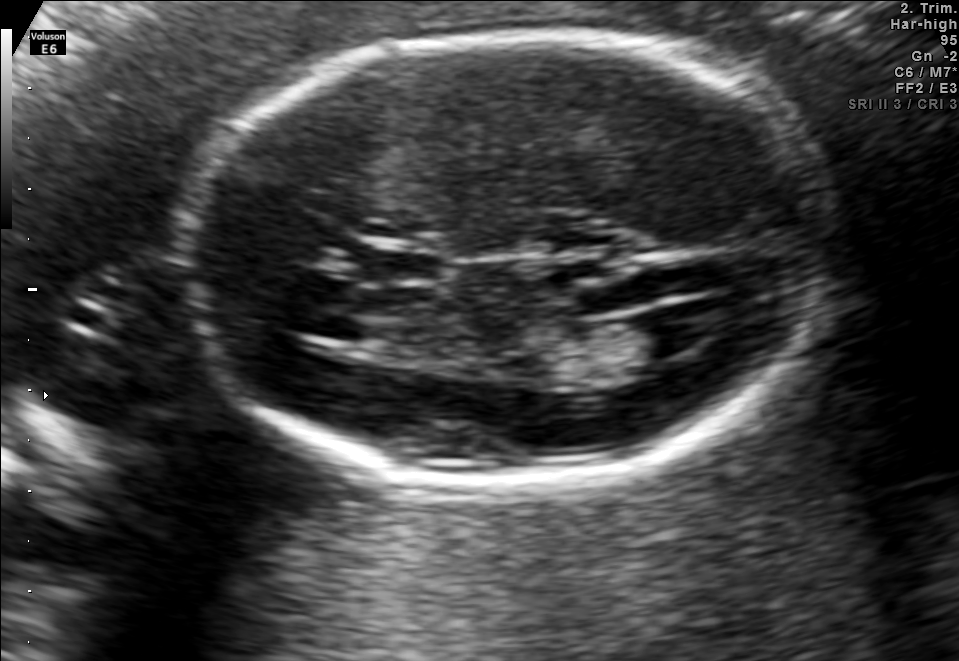
In this fetal brain, trans-ventricular plane, give the bounding box of the lateral ventricle.

[631,298,715,361]